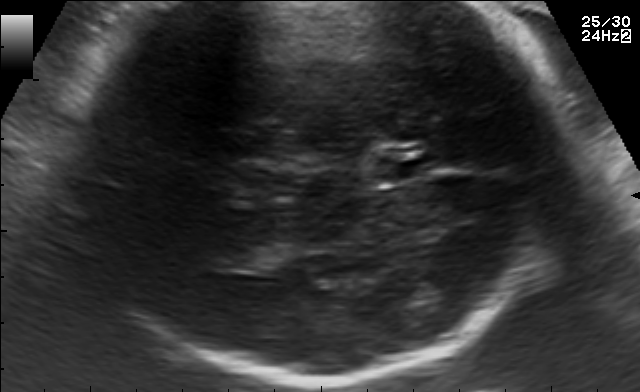
Fetal brain, trans-thalamic plane. Locate the cavum septum pellucidum (CSP) and lateral ventricle (LV), if visible. Give bounding boxes as [x1,y1,x2,y2].

CSP: [372,149,436,188]